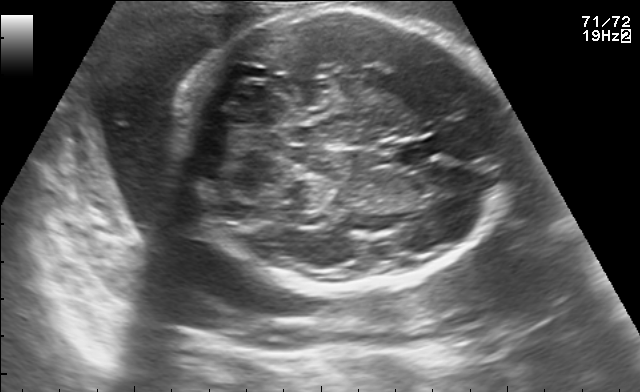
Classify this ultrasound image as one of these — fetal abdomen, fetal brain, fetal femur, fetal thorax, maternal cervix, or other. If it's fetal brain and one of the three standard brain planes (trans-thalamic, trans-cerebellum, trans-ventricular), name which.

Fetal brain (trans-cerebellum plane)